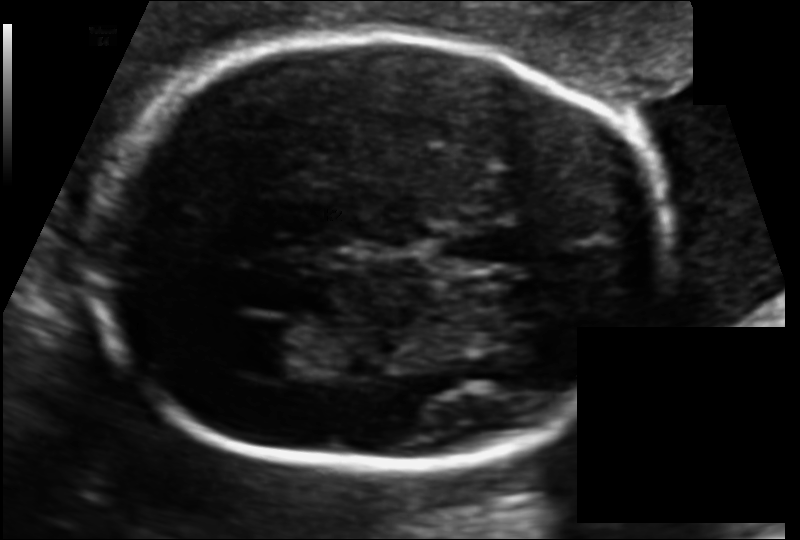
Fetal head ultrasound. Image width: 89.0 mm. Locate the cavum septum pellucidum.

CSP: [440,216,530,272]